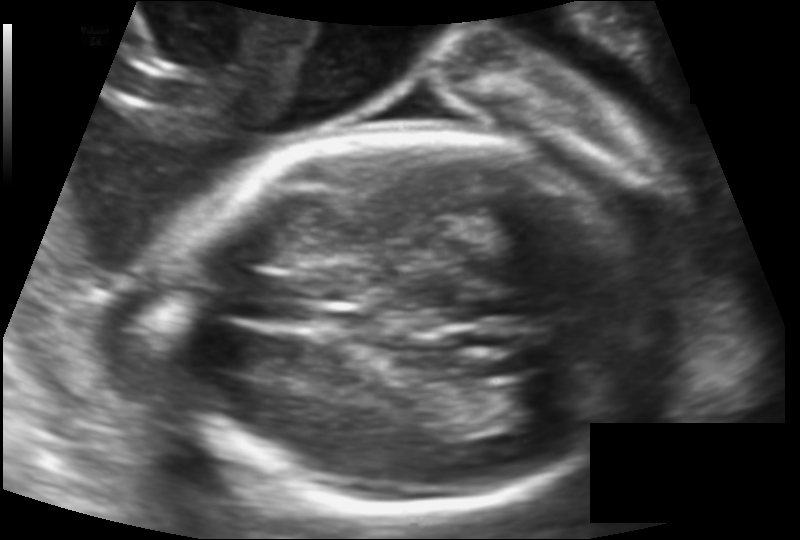
Fetal head ultrasound. Image width: 106.2 mm. Locate the lateral ventricle.

Lateral ventricle: [497,372,578,428]